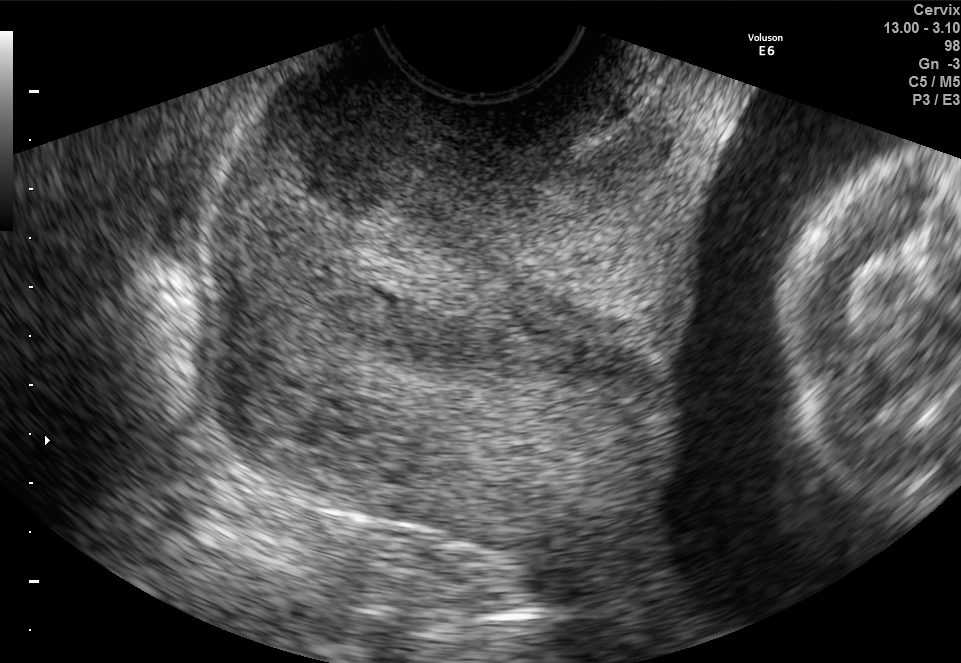
Classify this ultrasound image as one of these — fetal abdomen, fetal brain, fetal femur, fetal thorax, maternal cervix, or other. If it's fetal brain and one of the three standard brain planes (trans-thalamic, trans-cerebellum, trans-ventricular), name which.

Maternal cervix